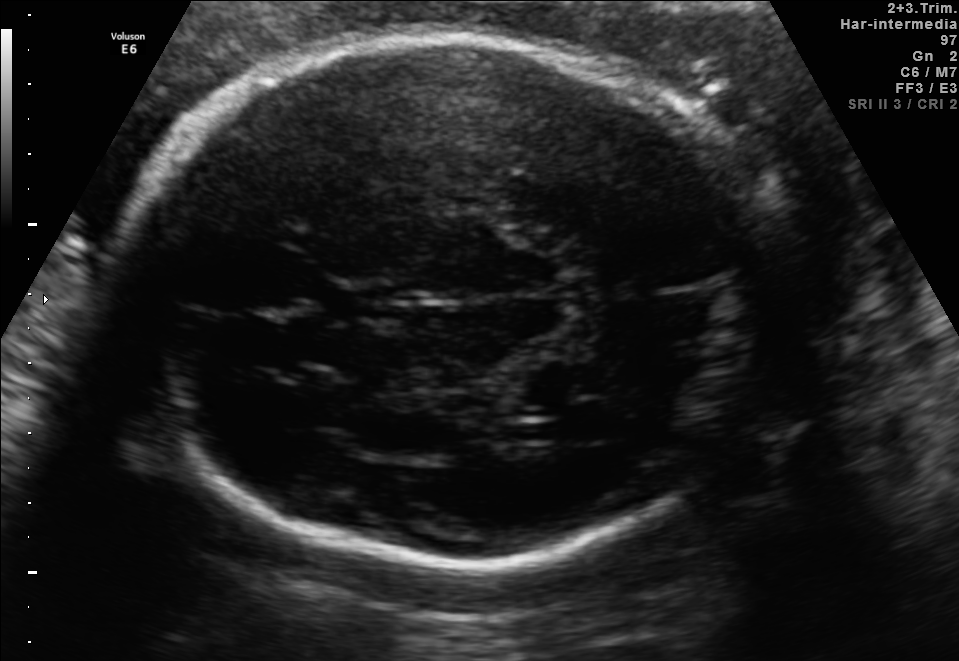
In this fetal brain, trans-thalamic plane, give bounding boxes for the head outline, cavum septum pellucidum (CSP), and lateral ventricle (LV), where visible.

Head: [114,38,779,563]
CSP: [322,280,392,324]
Lateral ventricle: [529,414,585,445]